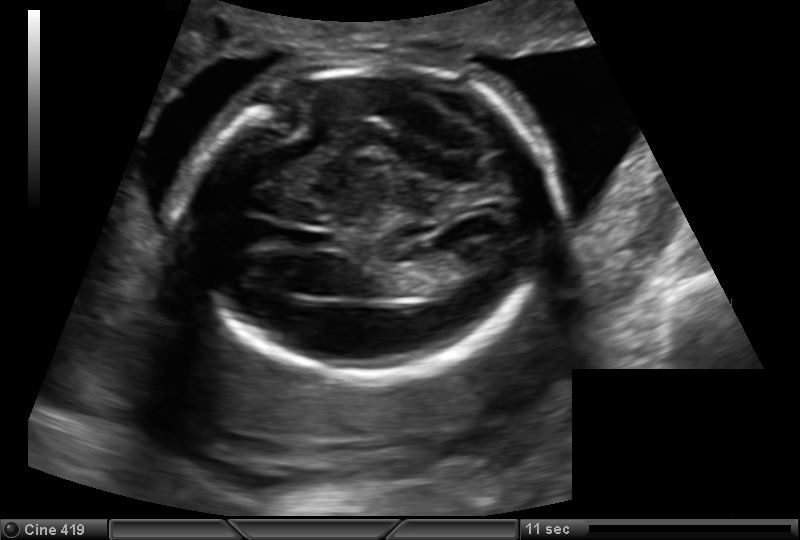
In this fetal head ultrasound, give bounding boxes for the head outline, cavum septum pellucidum (CSP), and lateral ventricle (LV), where visible. Image width: 122.2 mm.

Head: [191,62,547,373]